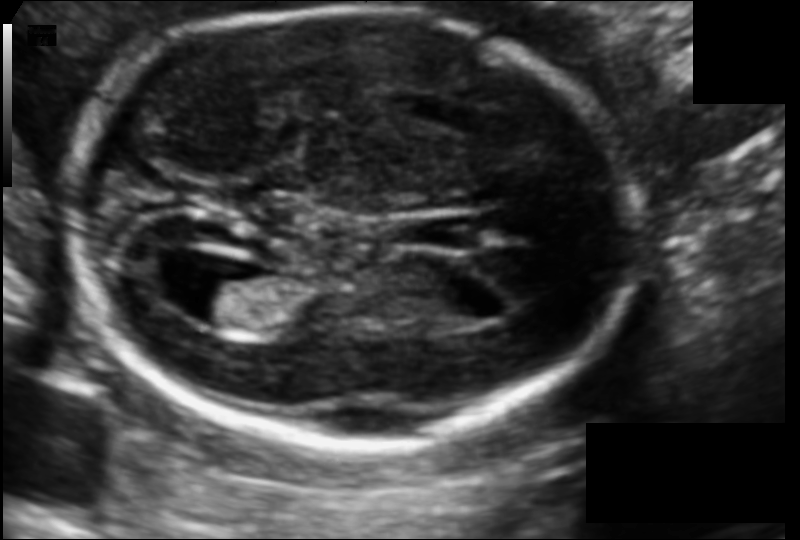
In this fetal head ultrasound, give bounding boxes for the head outline, cavum septum pellucidum (CSP), and lateral ventricle (LV), where visible. Image width: 83.9 mm.

Head: [69,6,631,448]
CSP: [421,216,479,250]
Lateral ventricle: [174,266,269,333]